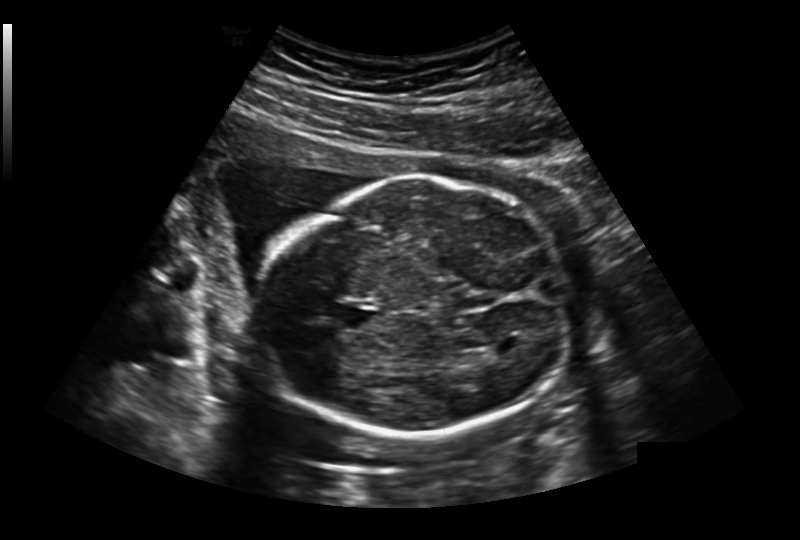
Fetal head ultrasound. Image width: 188.6 mm. Where is the fetal head?

Head bounding box: [256,176,571,440]